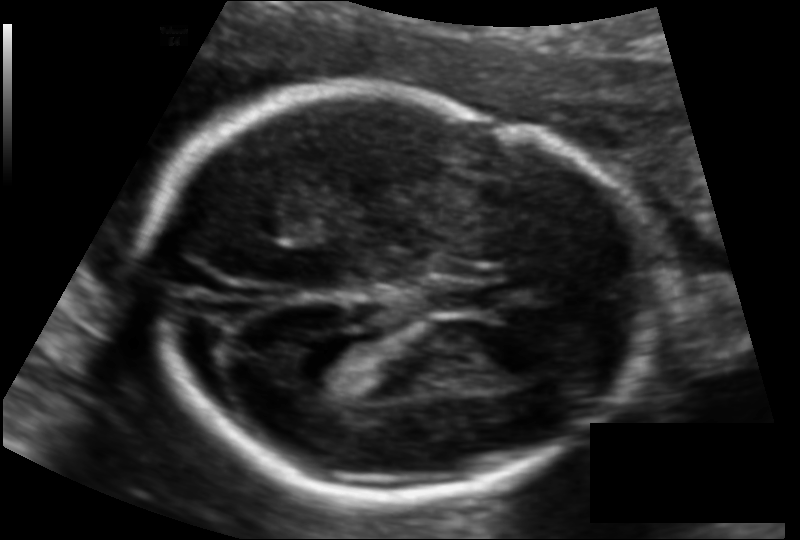
Fetal head ultrasound. Image width: 93.9 mm. Locate the fetal head.

Head: [136,94,642,495]